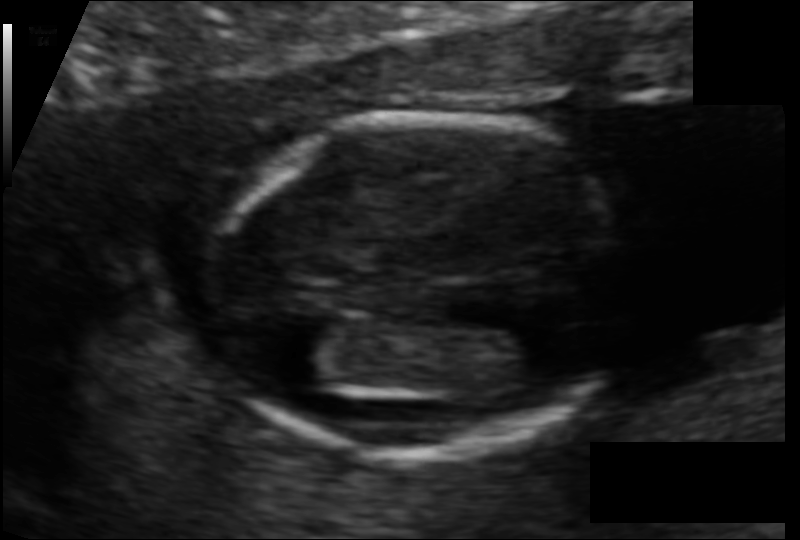
Fetal head ultrasound. Image width: 65.5 mm. Locate the fetal head.

Head: [210,110,630,457]